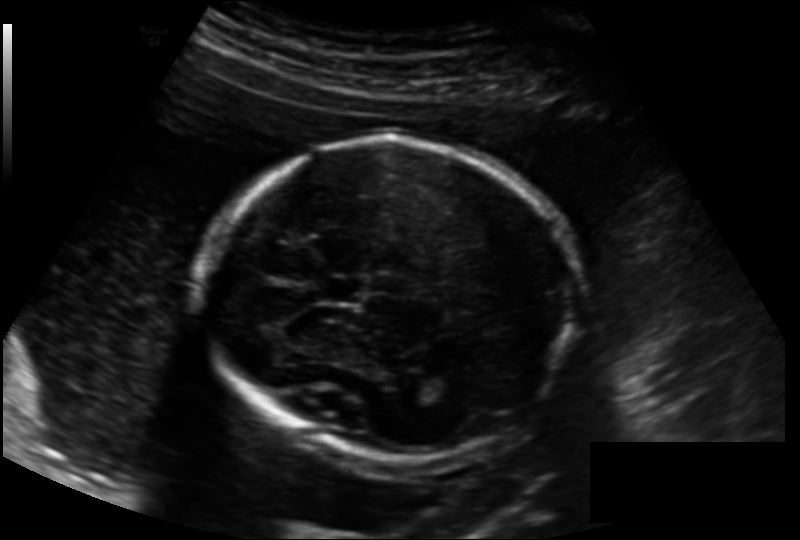
In this fetal head ultrasound, give the bounding box of the cavum septum pellucidum. Image width: 126.5 mm.

[319,279,363,301]